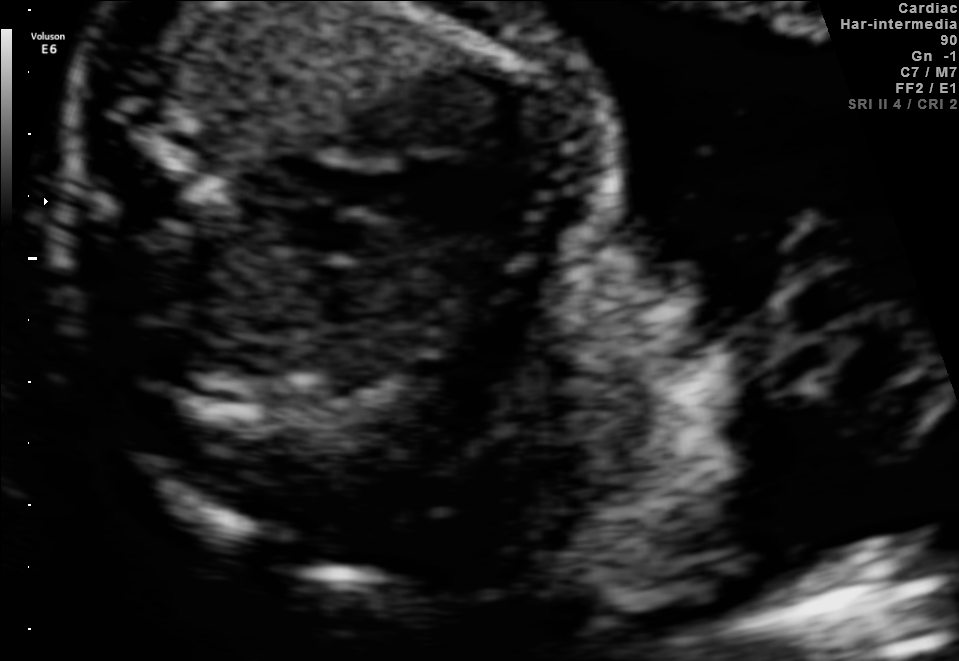
This is a 2D ultrasound frame. Does it show fetal abdomen, fetal brain, fetal femur, fetal thorax, maternal cervix, or other? If it's fetal brain and one of the three standard brain planes (trans-thalamic, trans-cerebellum, trans-ventricular), name which.

Other